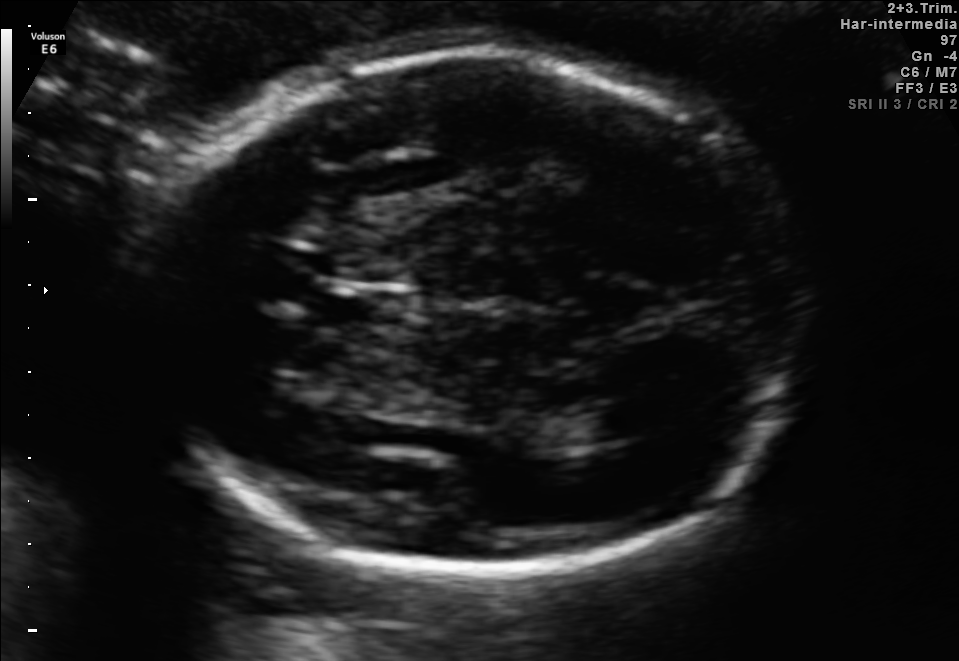
In this fetal brain, trans-thalamic plane, give the bounding box of the cavum septum pellucidum.

[324,293,405,326]